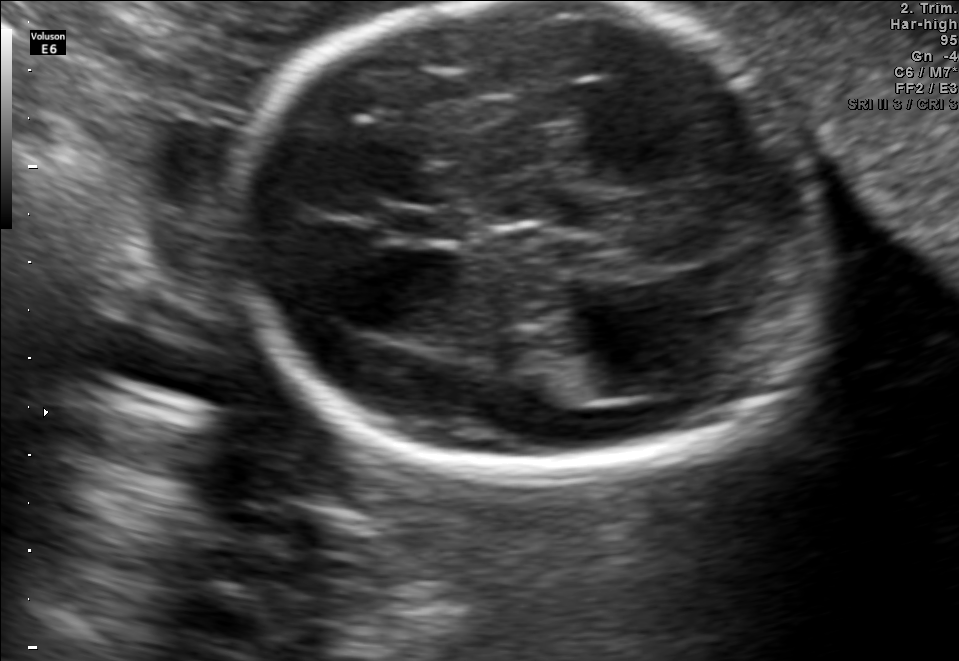
Fetal brain, trans-thalamic plane. Locate the fetal head and, if visible, the cavum septum pellucidum (CSP) and lateral ventricle (LV). Give bounding boxes as [x1,y1,x2,y2].

Head: [230,2,823,479]
CSP: [383,204,464,241]
Lateral ventricle: [551,342,677,404]